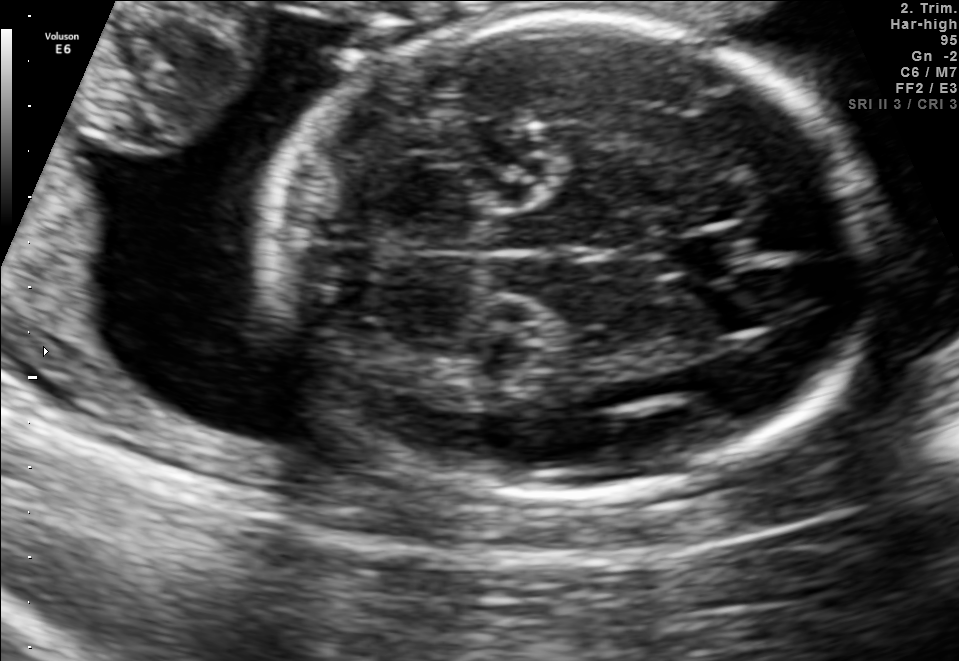
In this fetal brain, trans-cerebellum plane, give the bounding box of the fetal head.

[264,14,865,495]